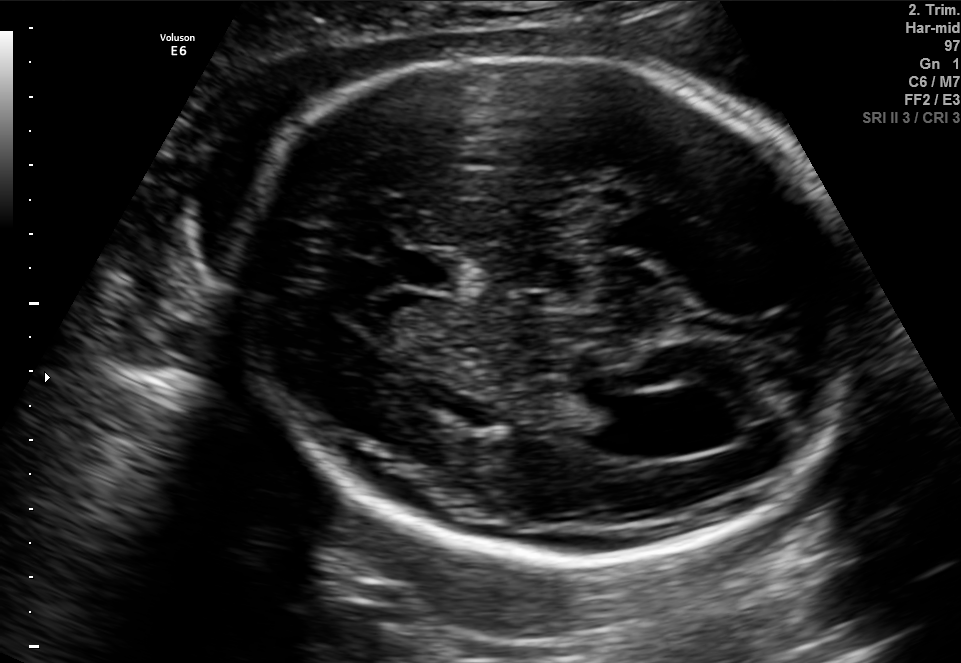
Fetal brain, trans-ventricular plane. Locate the lateral ventricle.

Lateral ventricle: [585,392,678,459]